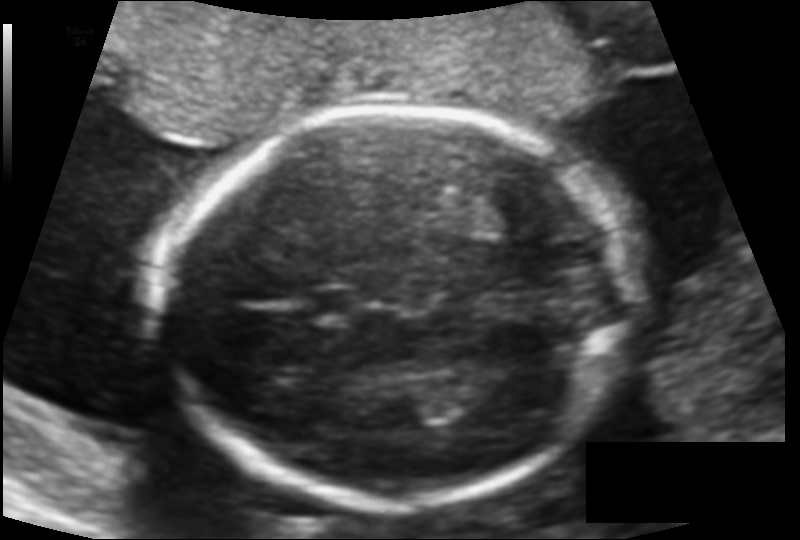
Fetal head ultrasound. Image width: 97.0 mm. Where is the fetal head?

Head bounding box: [162,106,631,507]